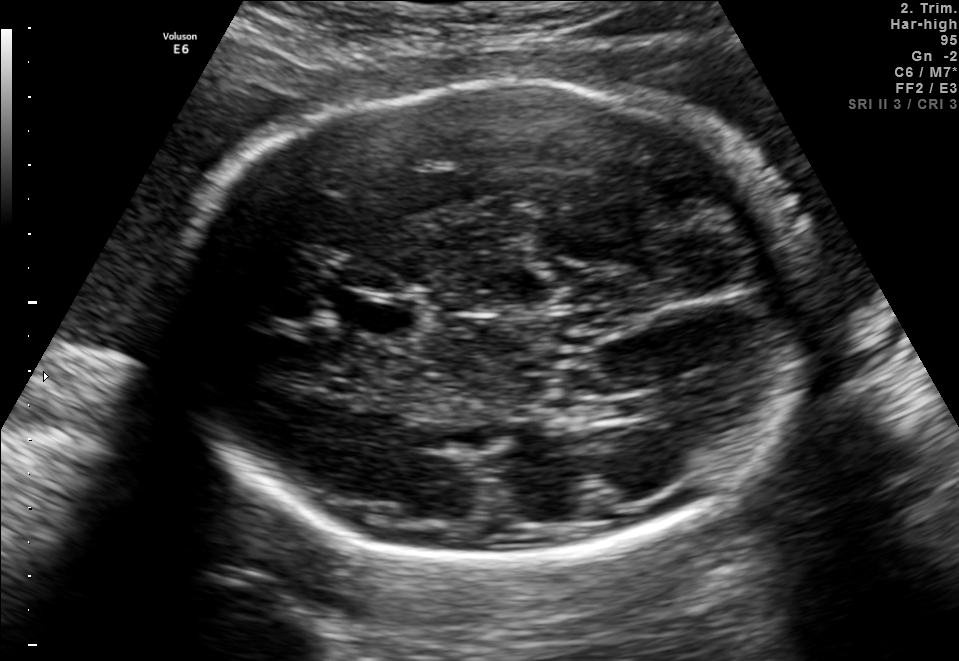
This is a 2D ultrasound frame. Does it show fetal abdomen, fetal brain, fetal femur, fetal thorax, maternal cervix, or other? If it's fetal brain and one of the three standard brain planes (trans-thalamic, trans-cerebellum, trans-ventricular), name which.

Fetal brain (trans-thalamic plane)